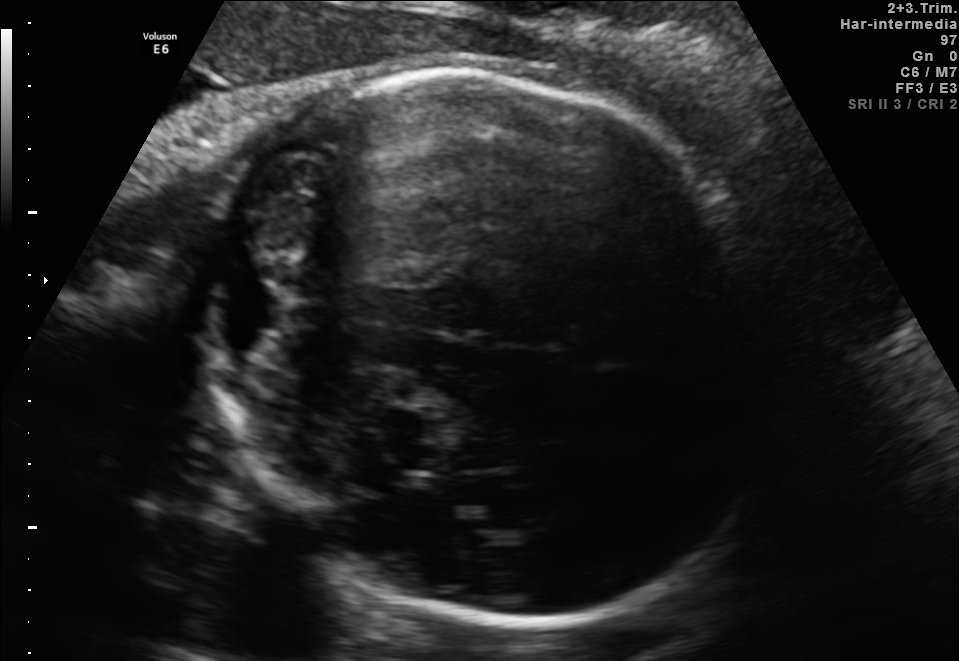
Fetal brain, trans-cerebellum plane. Where is the fetal head?

Head bounding box: [209,73,772,626]